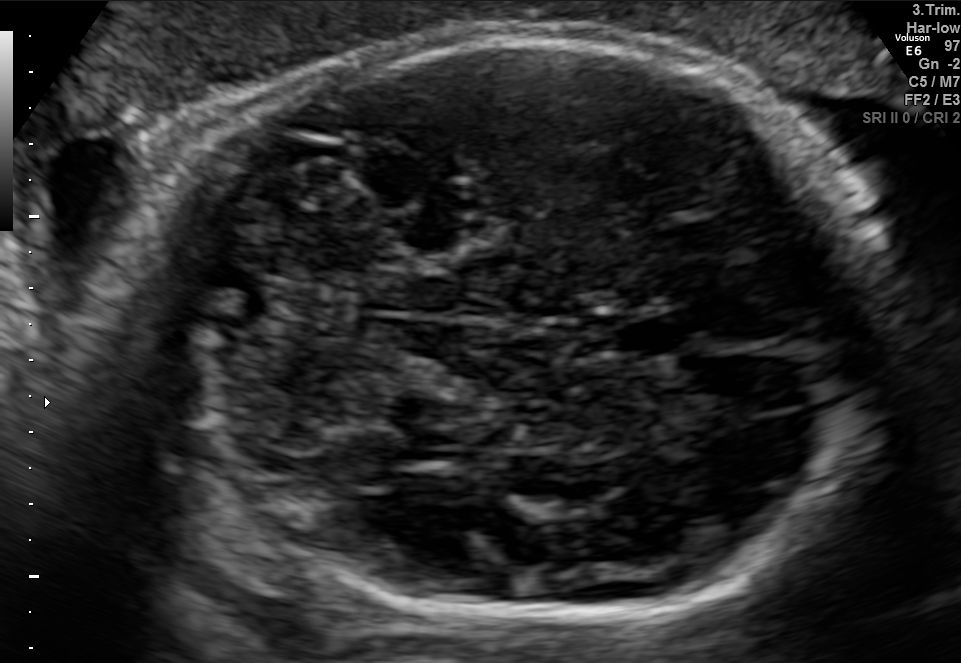
Fetal brain, trans-cerebellum plane. Locate the cavum septum pellucidum.

CSP: [604,303,701,370]